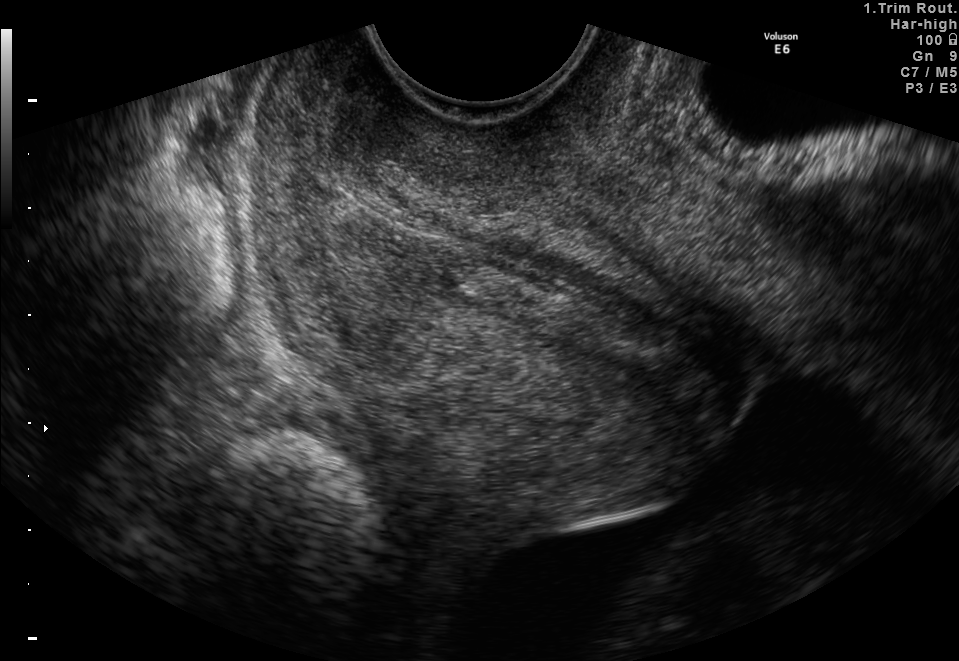
Which standard ultrasound plane is shown: fetal abdomen, fetal brain, fetal femur, fetal thorax, maternal cervix, or other? If it's fetal brain and one of the three standard brain planes (trans-thalamic, trans-cerebellum, trans-ventricular), name which.

Maternal cervix